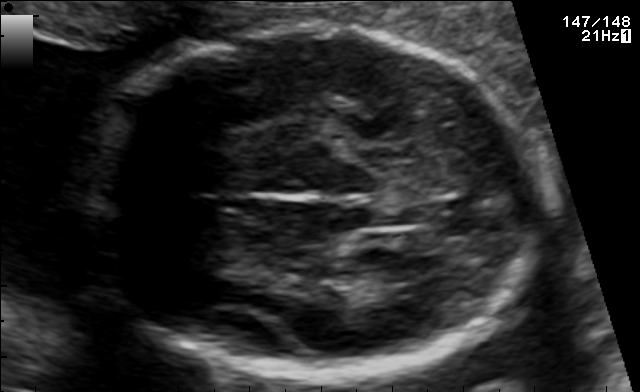
Which standard ultrasound plane is shown: fetal abdomen, fetal brain, fetal femur, fetal thorax, maternal cervix, or other? If it's fetal brain and one of the three standard brain planes (trans-thalamic, trans-cerebellum, trans-ventricular), name which.

Fetal brain (trans-thalamic plane)